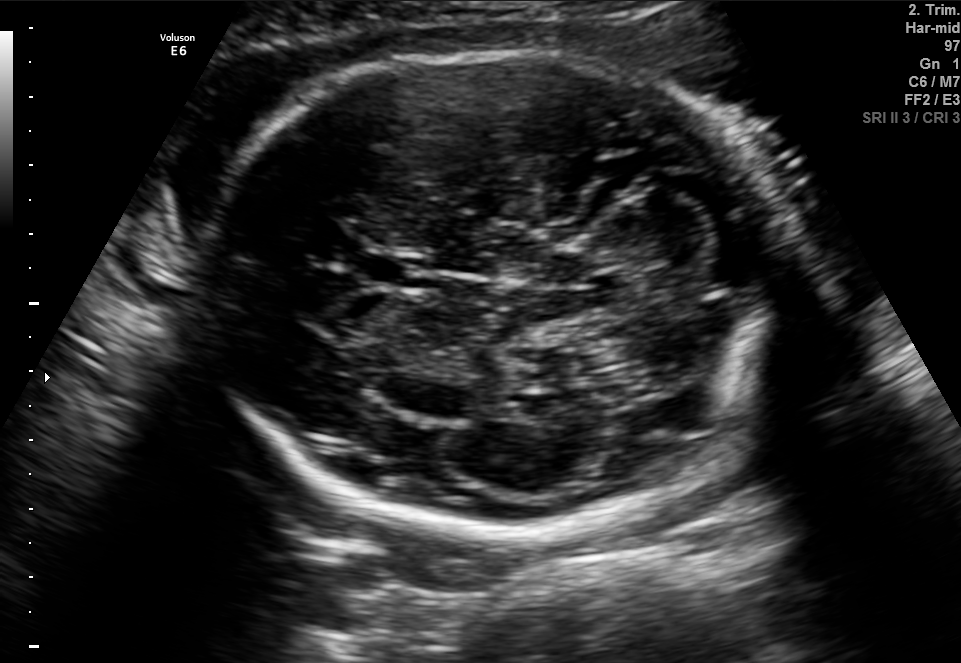
In this fetal brain, trans-cerebellum plane, give bounding boxes for the head outline, cavum septum pellucidum (CSP), and lateral ventricle (LV), where visible.

Head: [205,52,784,533]
CSP: [359,248,430,293]